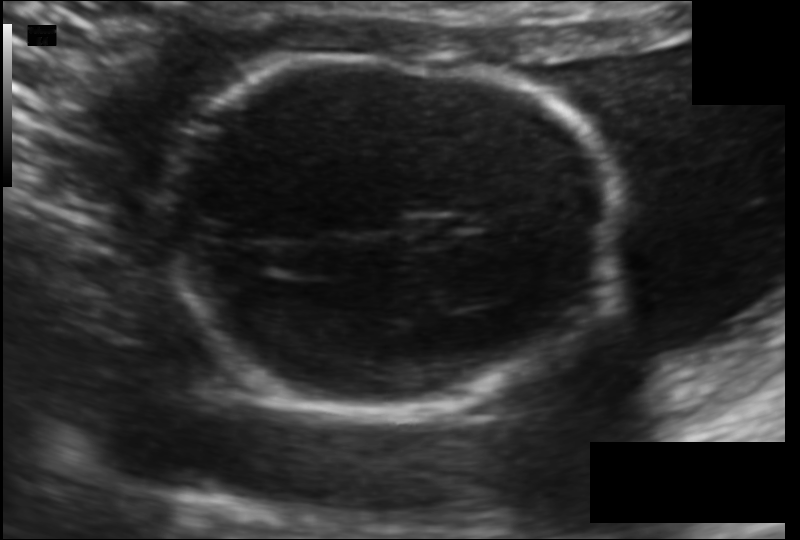
Estimate the fetal head circumference from this 2D ultrasound.

Head circumference: 150.4 mm (image width 91.8 mm).